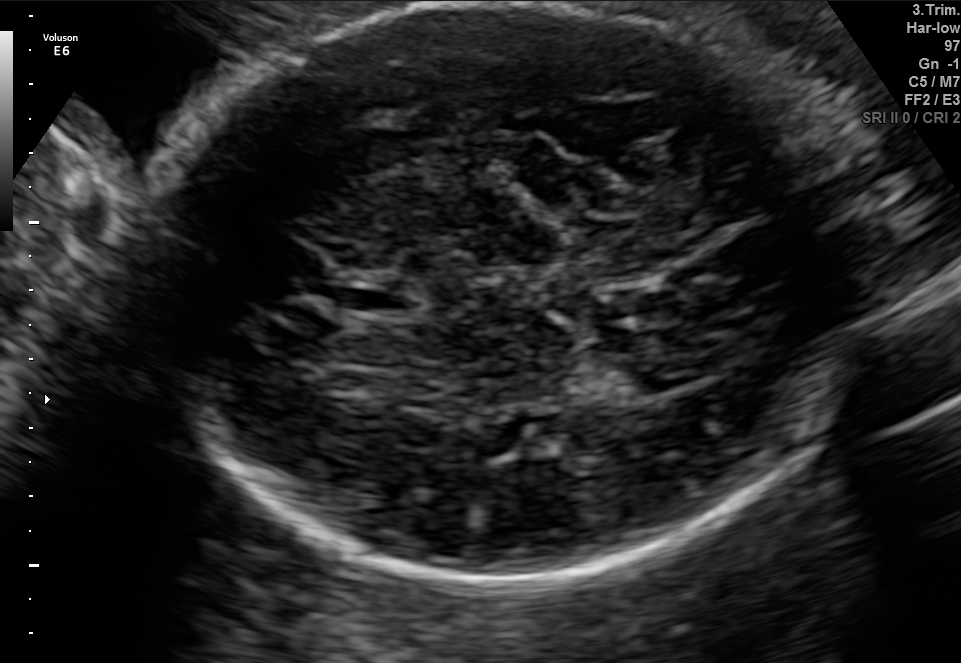
In this fetal brain, trans-thalamic plane, give the bounding box of the lateral ventricle.

[618,339,715,405]